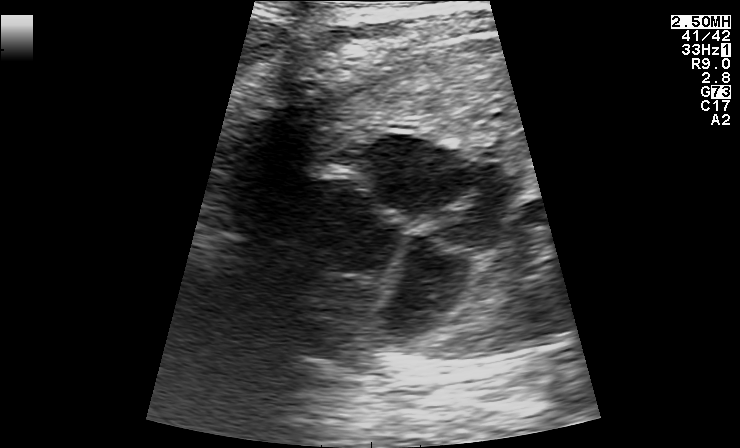
Which standard ultrasound plane is shown: fetal abdomen, fetal brain, fetal femur, fetal thorax, maternal cervix, or other? If it's fetal brain and one of the three standard brain planes (trans-thalamic, trans-cerebellum, trans-ventricular), name which.

Fetal thorax